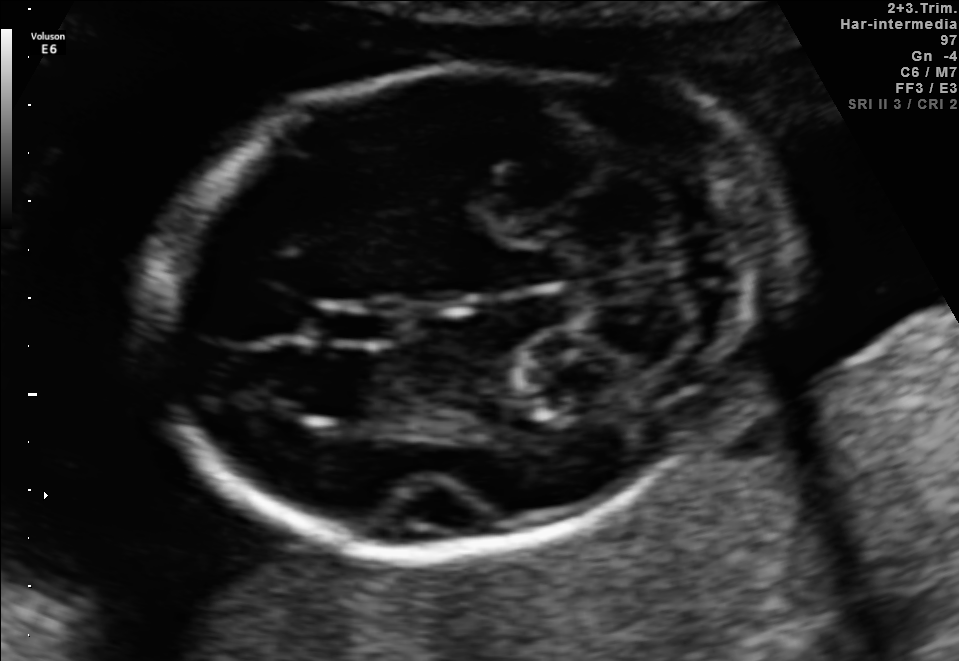
Fetal brain, trans-cerebellum plane. Locate the cavum septum pellucidum.

CSP: [320,306,395,343]